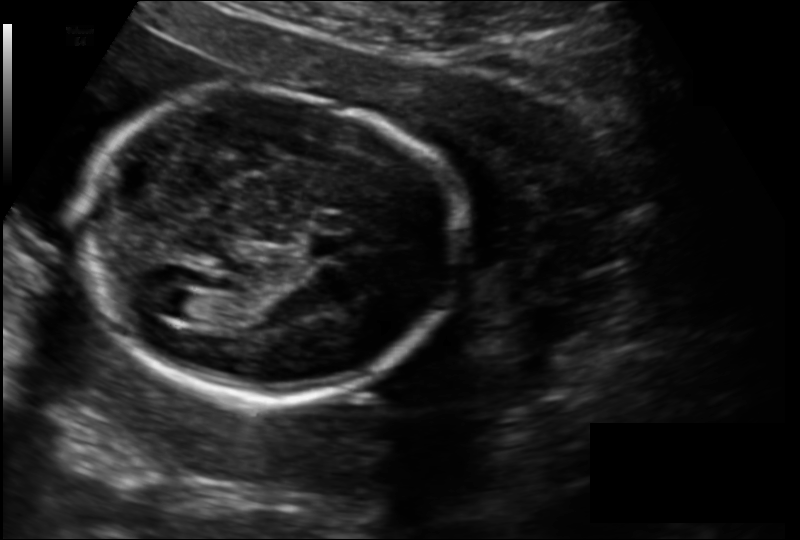
Fetal head ultrasound. Image width: 119.1 mm. Locate the cavum septum pellucidum.

CSP: [306,233,345,260]